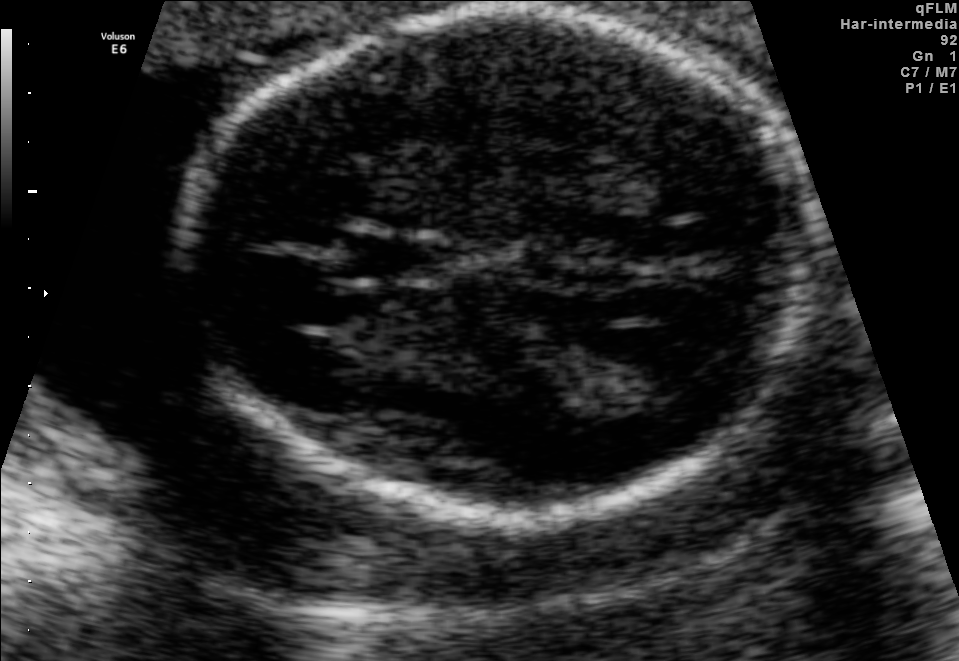
In this fetal brain, trans-thalamic plane, give the bounding box of the cavum septum pellucidum.

[344,235,437,280]